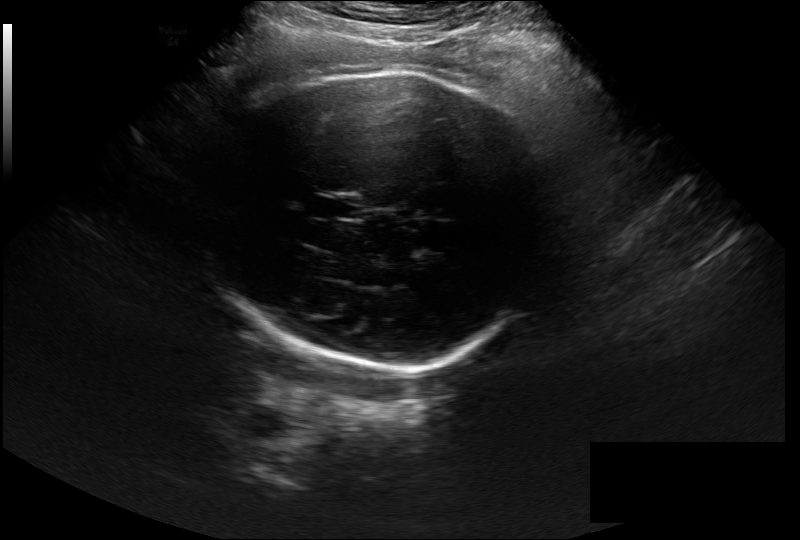
Fetal head ultrasound. Image width: 237.6 mm. Locate the fetal head and, if visible, the cavum septum pellucidum (CSP) and lateral ventricle (LV). Give bounding boxes as [x1,y1,x2,y2].

Head: [209,73,549,371]
CSP: [317,192,363,221]